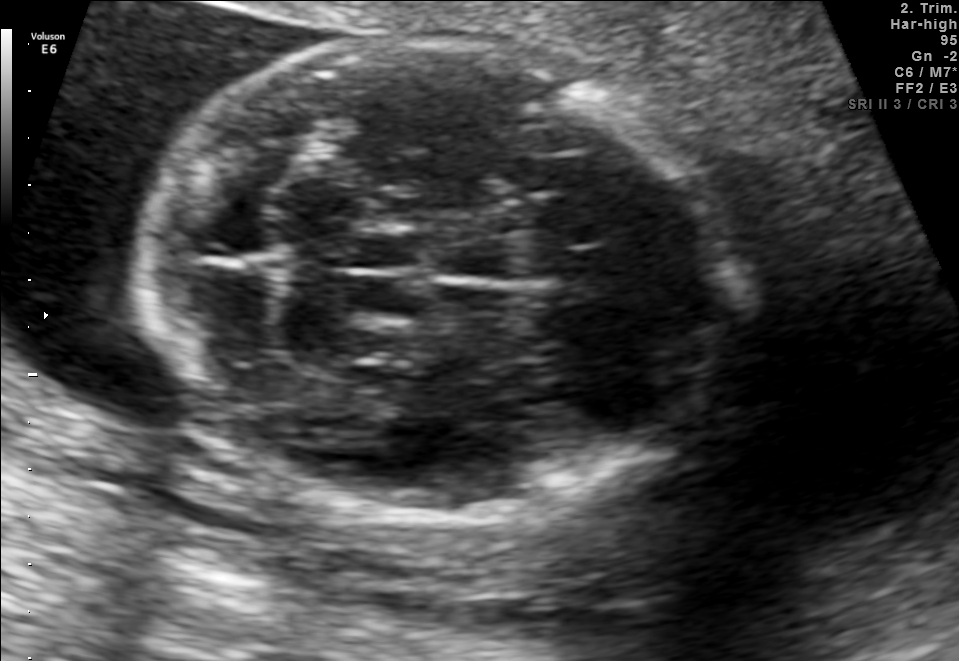
Fetal brain, trans-cerebellum plane. Locate the fetal head and, if visible, the cavum septum pellucidum (CSP) and lateral ventricle (LV). Give bounding boxes as [x1,y1,x2,y2].

Head: [143,38,726,525]